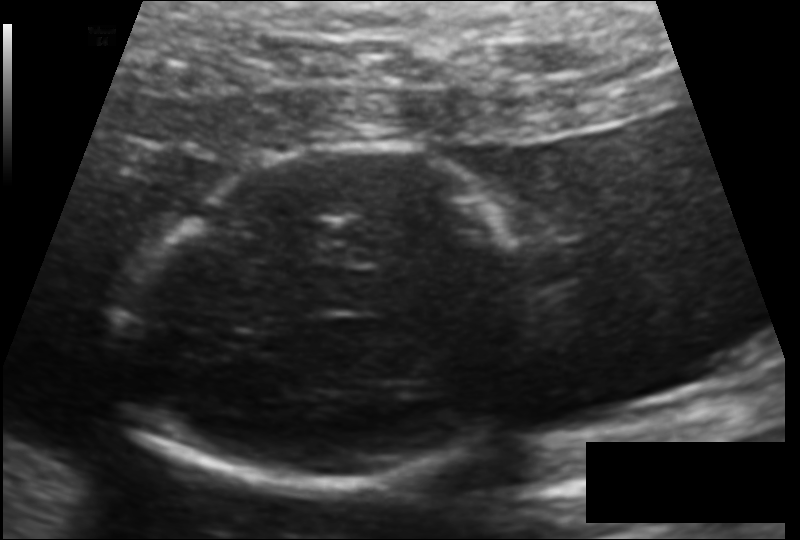
From this fetal ultrasound, estimate the head circumference (image width 99.4 mm).

Head circumference: 155.6 mm.